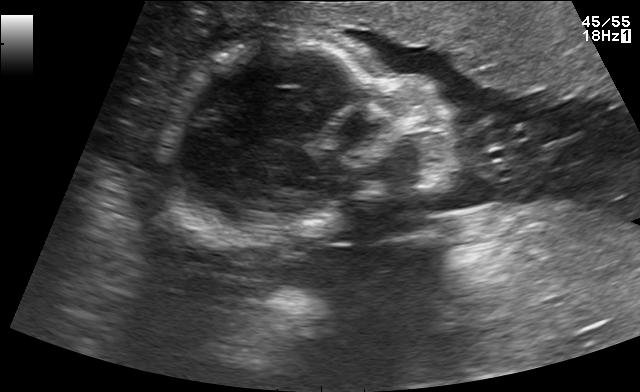
Classify this ultrasound image as one of these — fetal abdomen, fetal brain, fetal femur, fetal thorax, maternal cervix, or other. If it's fetal brain and one of the three standard brain planes (trans-thalamic, trans-cerebellum, trans-ventricular), name which.

Other